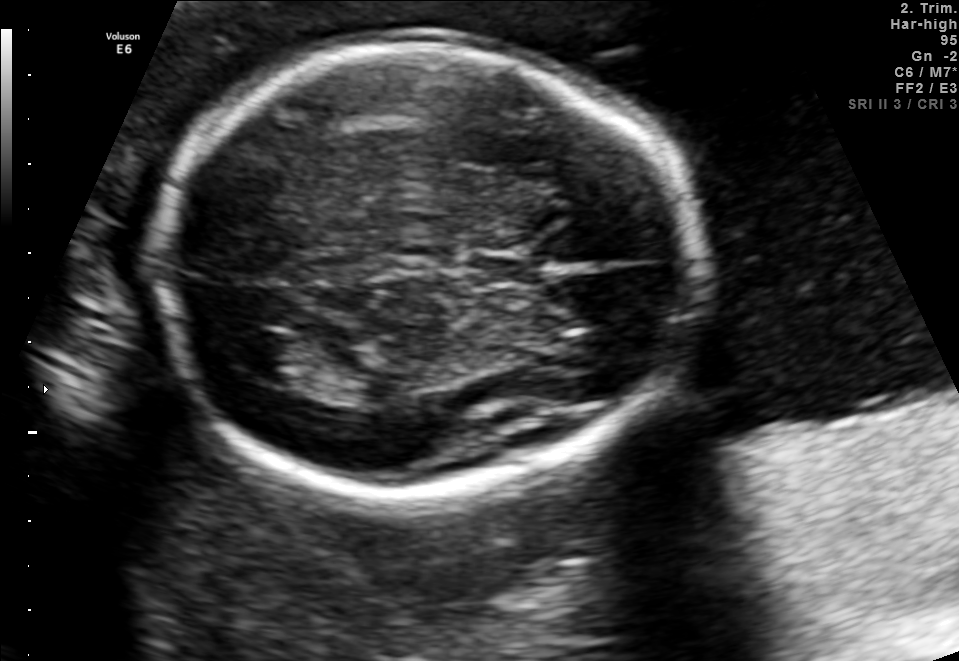
In this fetal brain, trans-thalamic plane, give the bounding box of the lateral ventricle.

[232,324,316,390]